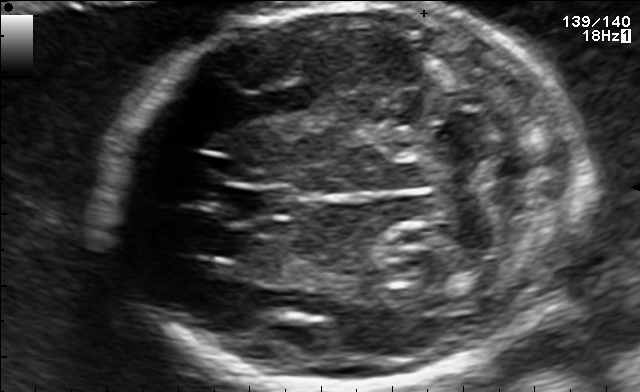
This is a 2D ultrasound frame. Does it show fetal abdomen, fetal brain, fetal femur, fetal thorax, maternal cervix, or other? If it's fetal brain and one of the three standard brain planes (trans-thalamic, trans-cerebellum, trans-ventricular), name which.

Fetal brain (trans-cerebellum plane)